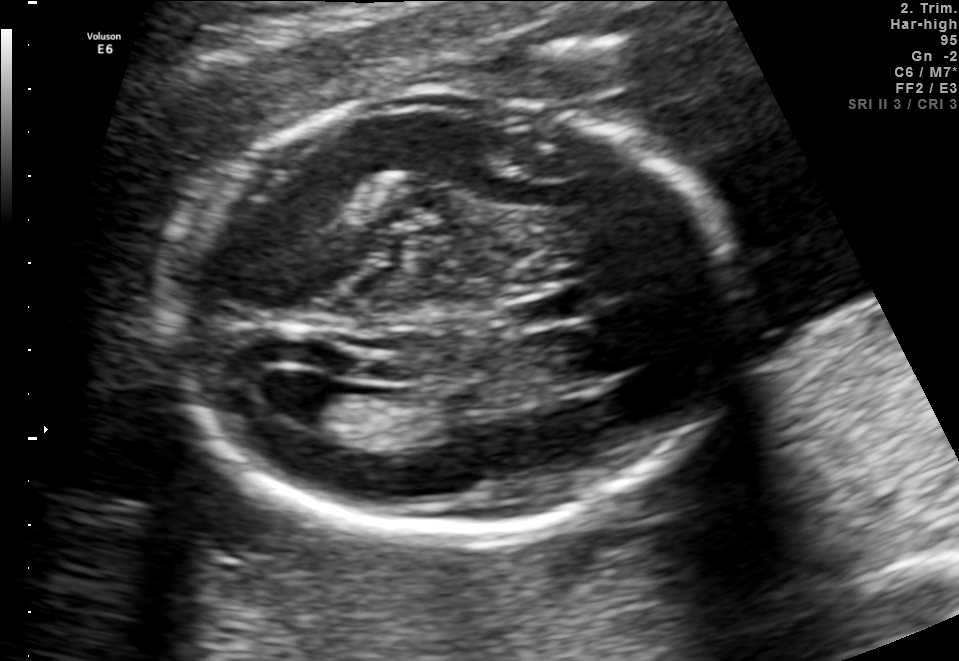
In this fetal brain, trans-ventricular plane, give the bounding box of the lateral ventricle.

[244,359,346,435]